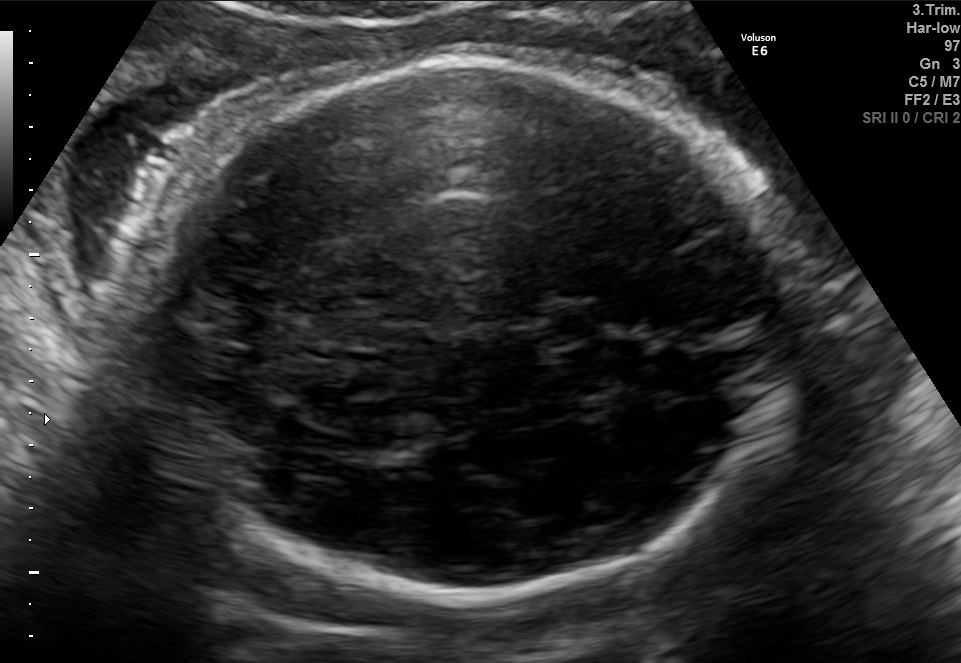
Fetal brain, trans-thalamic plane. Where is the fetal head?

Head bounding box: [130,63,797,598]